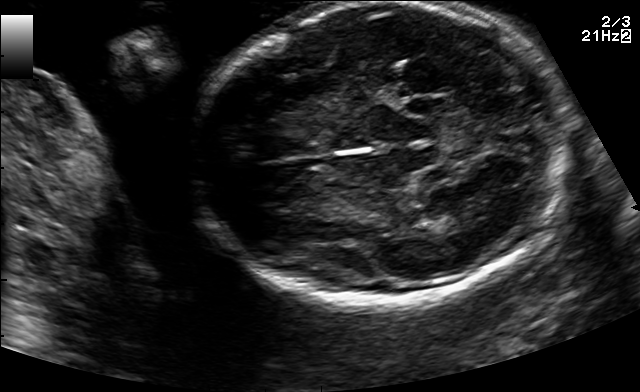
Fetal brain, trans-thalamic plane. Locate the fetal head and, if visible, the cavum septum pellucidum (CSP) and lateral ventricle (LV). Give bounding boxes as [x1,y1,x2,y2].

Head: [192,3,573,301]